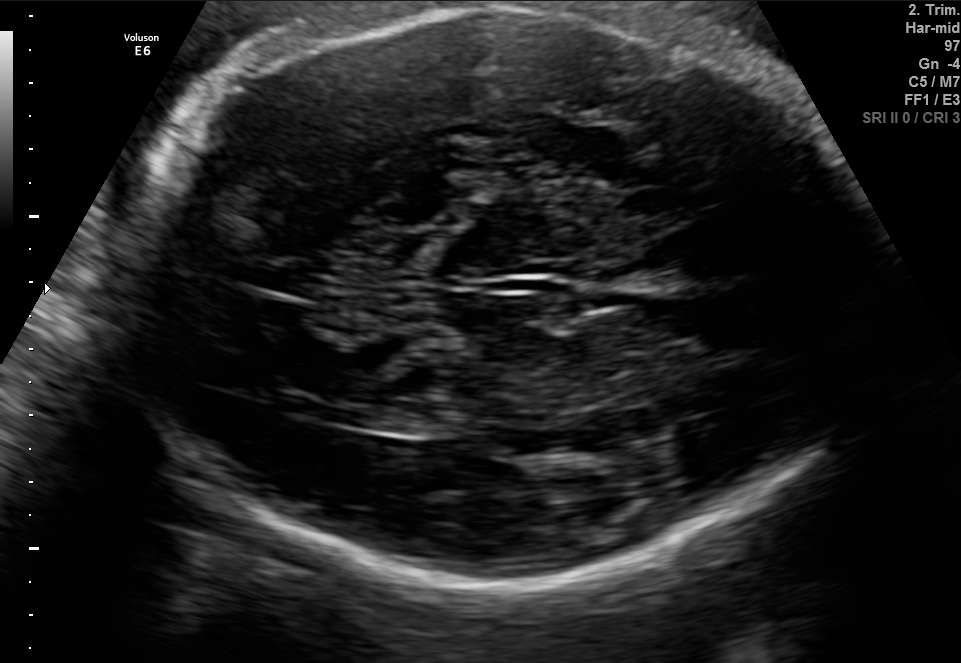
In this fetal brain, trans-thalamic plane, give bounding boxes for the head outline, cavum septum pellucidum (CSP), and lateral ventricle (LV), where visible.

Head: [112,8,867,589]